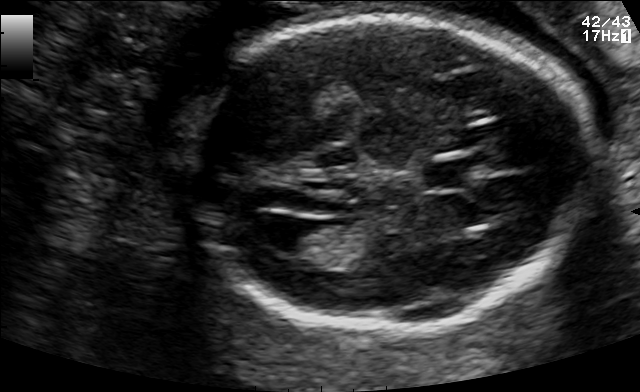
In this fetal brain, trans-ventricular plane, give the bounding box of the lateral ventricle.

[252,212,320,256]